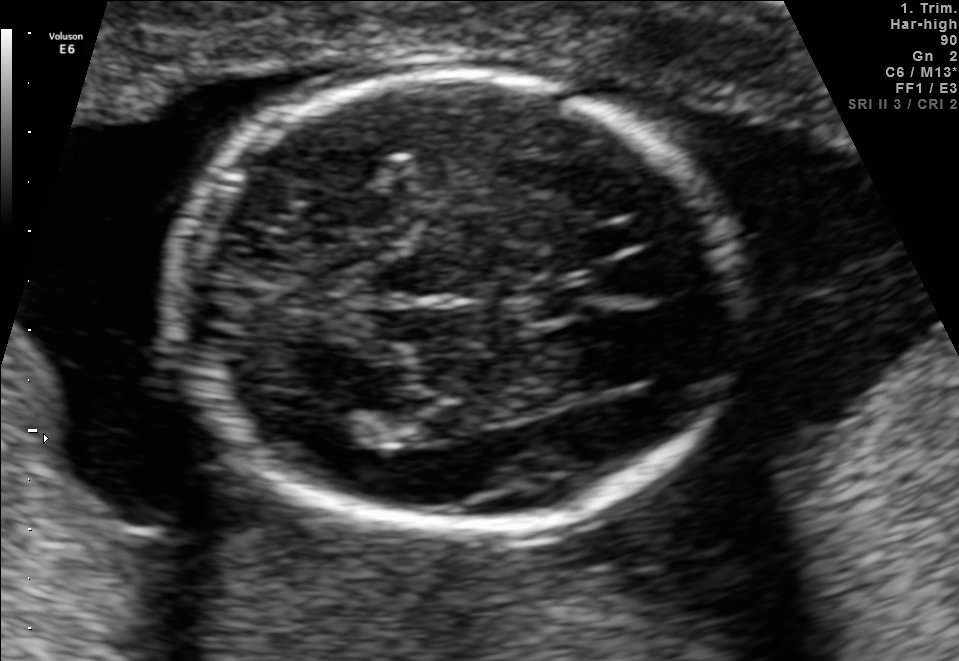
In this fetal brain, trans-thalamic plane, give the bounding box of the fetal head.

[168,75,739,526]